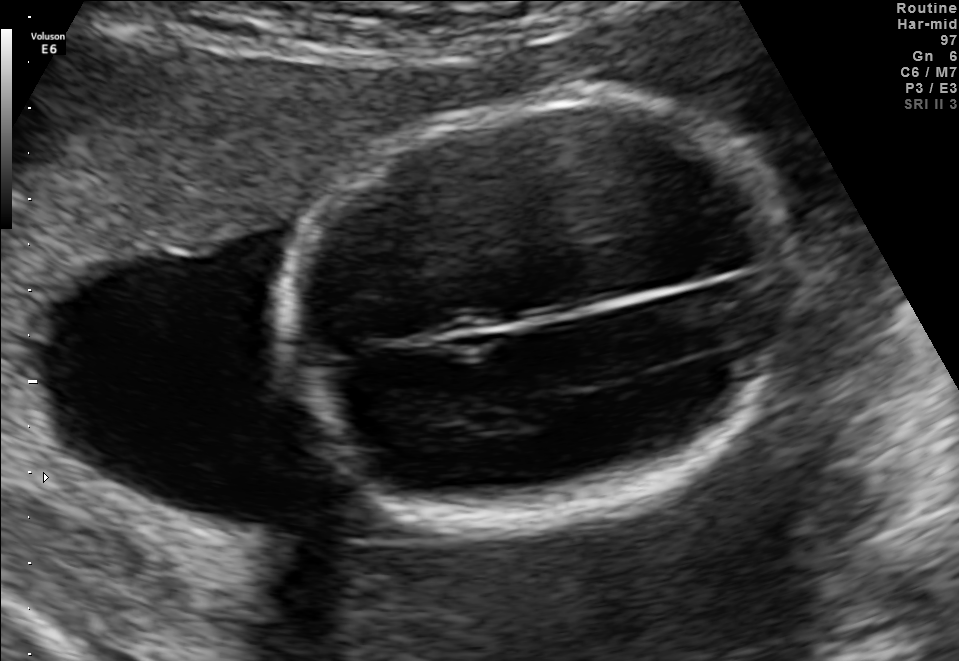
Classify this ultrasound image as one of these — fetal abdomen, fetal brain, fetal femur, fetal thorax, maternal cervix, or other. If it's fetal brain and one of the three standard brain planes (trans-thalamic, trans-cerebellum, trans-ventricular), name which.

Fetal brain (trans-thalamic plane)